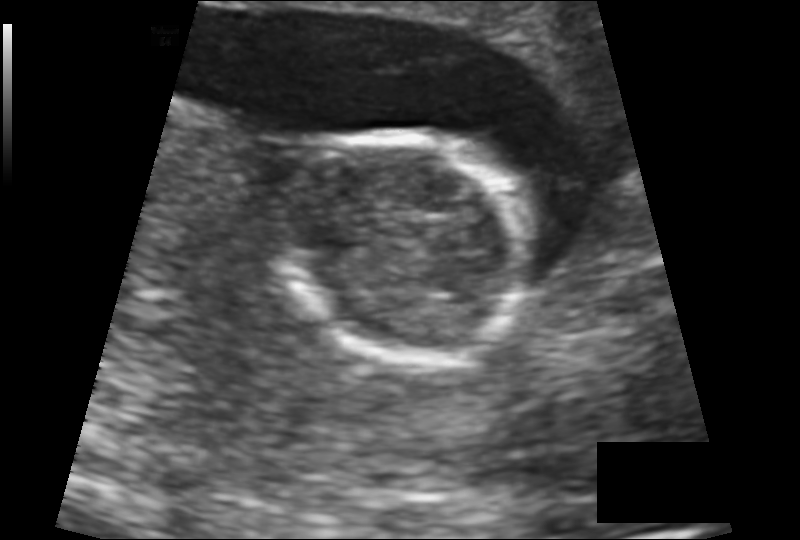
Measure the fetal head circumference shown in this ultrasound image. Image width: 109.7 mm.

Head circumference: 105.5 mm.